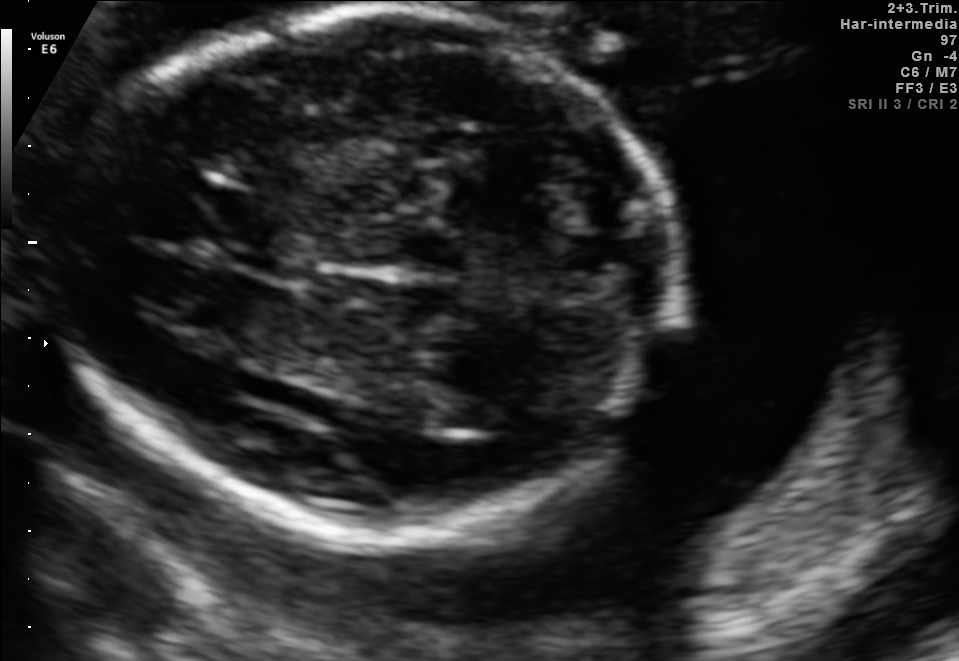
In this fetal brain, trans-thalamic plane, give the bounding box of the lateral ventricle.

[434,396,515,435]